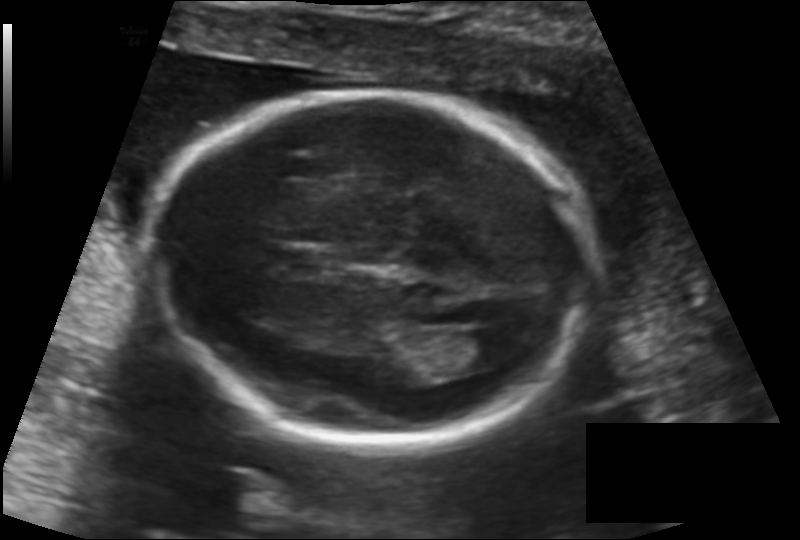
In this fetal head ultrasound, give the bounding box of the fetal head. Image width: 109.6 mm.

[151,92,594,443]